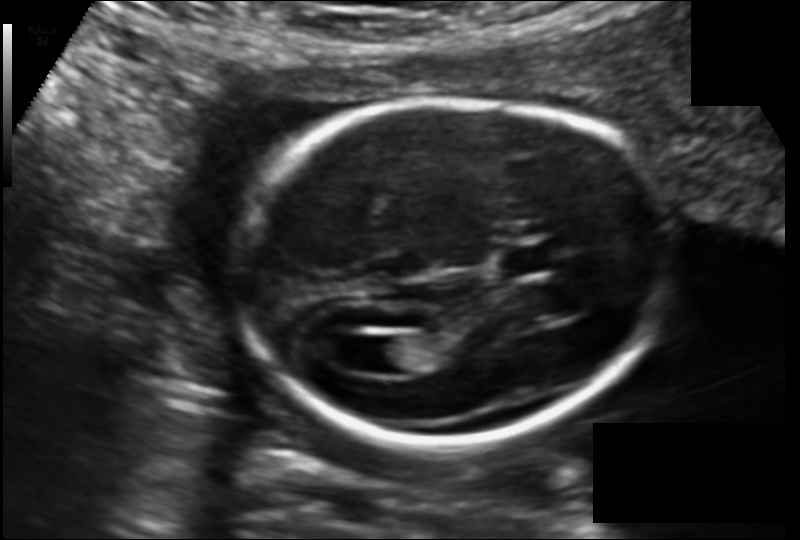
Estimate the fetal head circumference from this 2D ultrasound. Image width: 107.8 mm.

Head circumference: 170.2 mm.